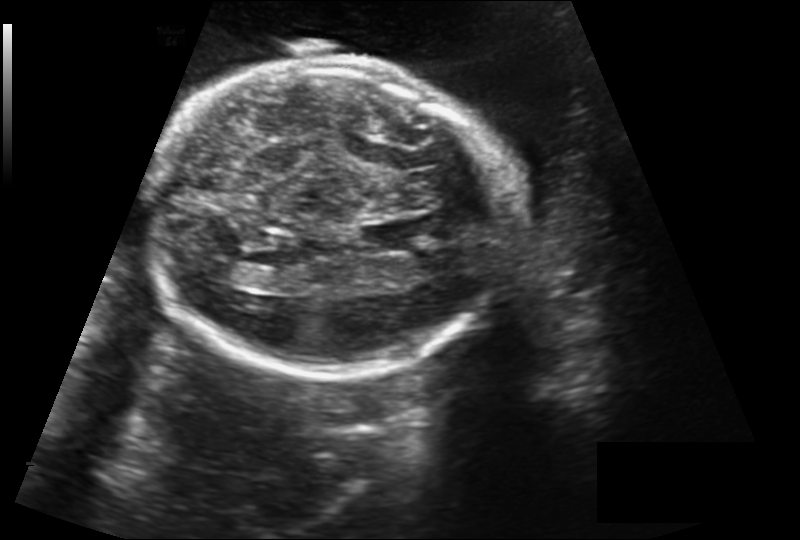
Fetal head ultrasound. Image width: 169.6 mm. Locate the fetal head.

Head: [152,58,511,376]